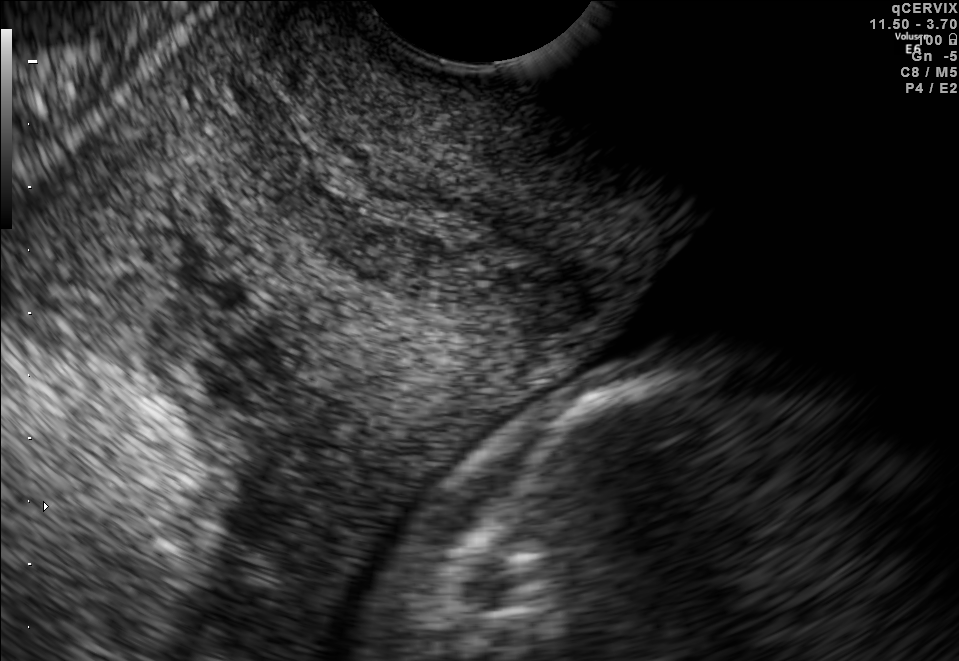
This is a 2D ultrasound frame. Does it show fetal abdomen, fetal brain, fetal femur, fetal thorax, maternal cervix, or other? If it's fetal brain and one of the three standard brain planes (trans-thalamic, trans-cerebellum, trans-ventricular), name which.

Maternal cervix